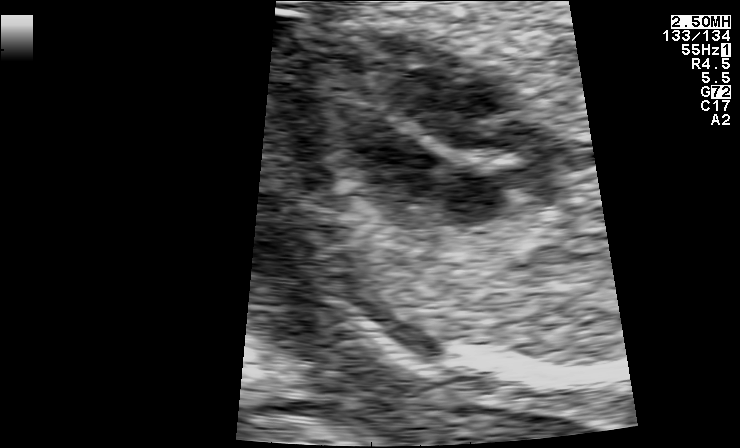
Which standard ultrasound plane is shown: fetal abdomen, fetal brain, fetal femur, fetal thorax, maternal cervix, or other? If it's fetal brain and one of the three standard brain planes (trans-thalamic, trans-cerebellum, trans-ventricular), name which.

Fetal thorax